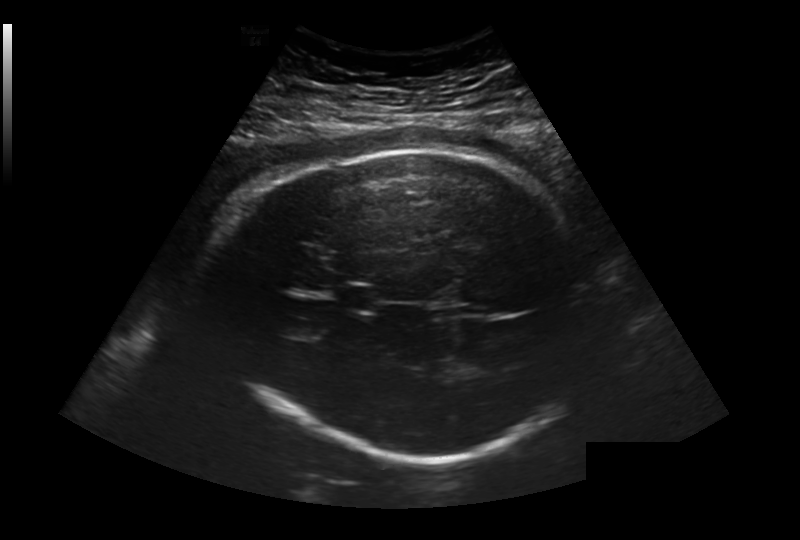
Measure the fetal head circumference shown in this ultrasound image. Image width: 224.9 mm.

Head circumference: 316.5 mm.